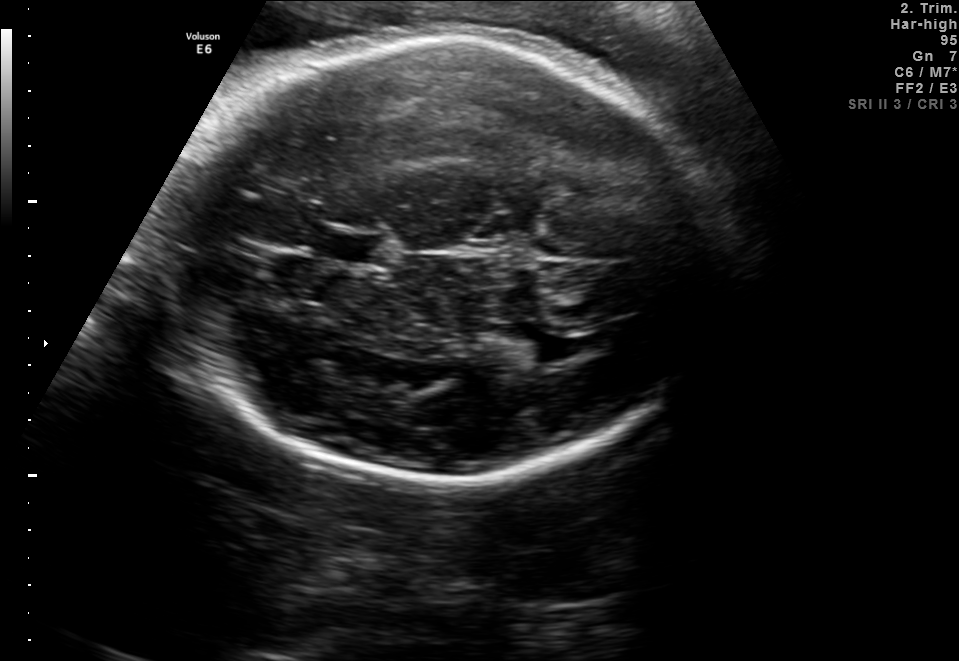
In this fetal brain, trans-thalamic plane, give the bounding box of the fetal head.

[171,37,728,482]